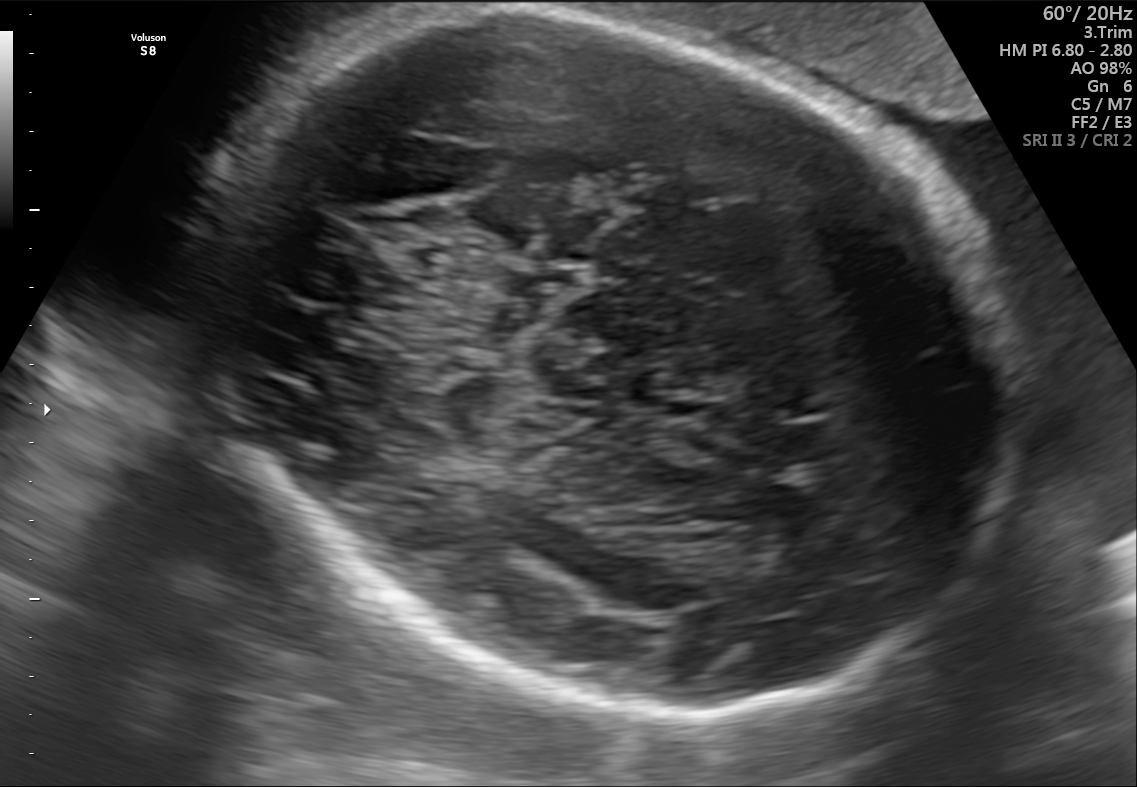
Fetal brain, trans-thalamic plane. Where is the fetal head?

Head bounding box: [165,8,1020,726]